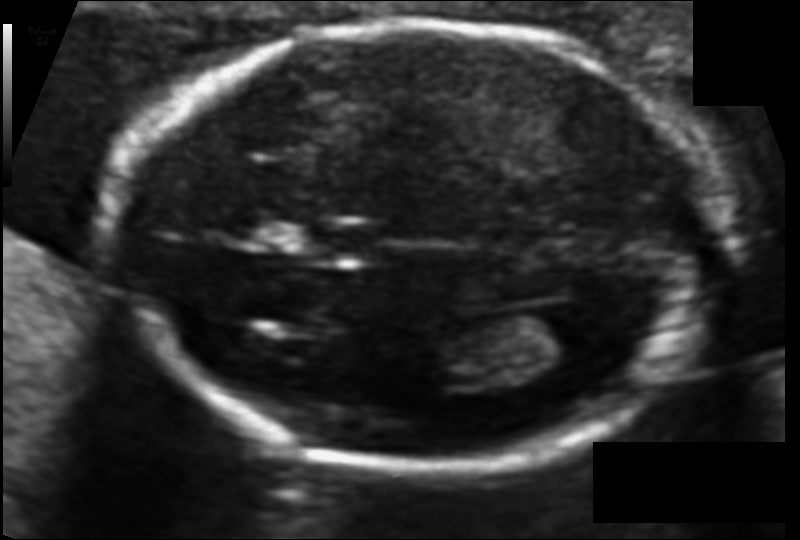
Measure the fetal head circumference shown in this ultrasound image. Image width: 75.0 mm.

Head circumference: 159.3 mm.